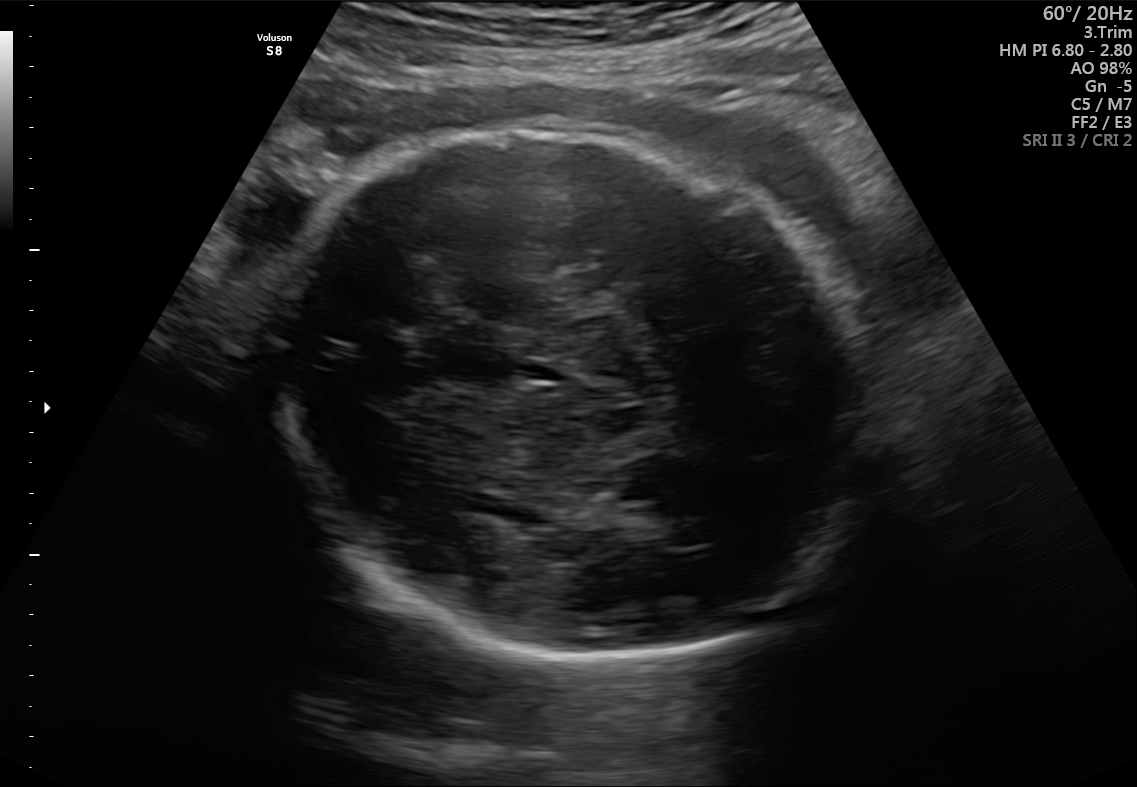
Fetal brain, trans-thalamic plane. Locate the fetal head.

Head: [262,132,880,667]